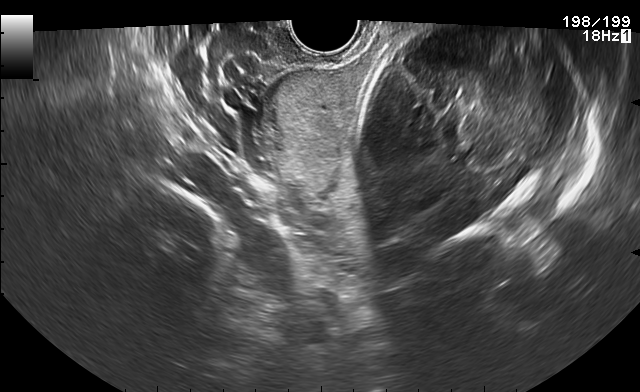
Identify the standard plane in this ultrasound image: fetal abdomen, fetal brain, fetal femur, fetal thorax, maternal cervix, or other. If it's fetal brain and one of the three standard brain planes (trans-thalamic, trans-cerebellum, trans-ventricular), name which.

Maternal cervix